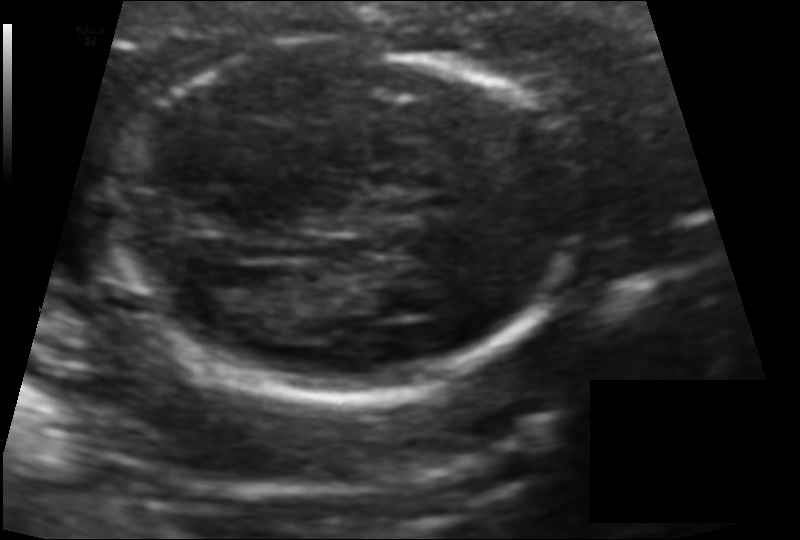
From this fetal ultrasound, estimate the head circumference (image width 81.1 mm).

Head circumference: 135.1 mm.